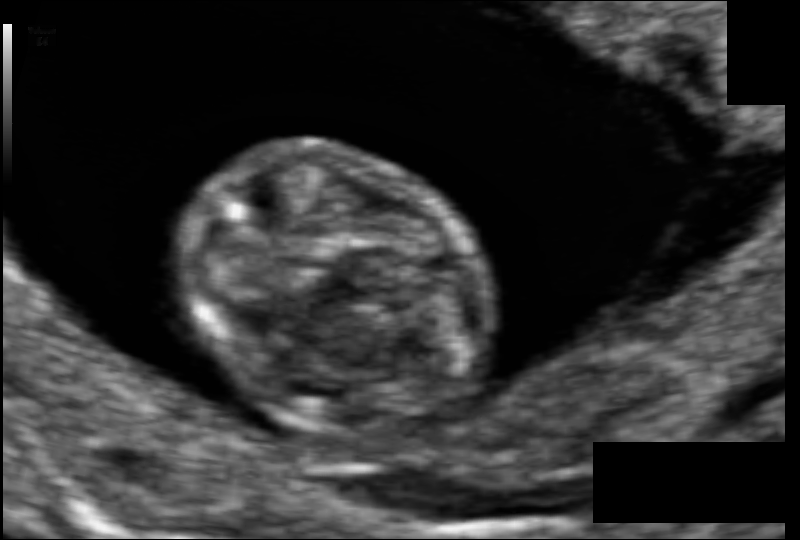
Fetal head ultrasound. Image width: 49.0 mm. Locate the fetal head and, if visible, the cavum septum pellucidum (CSP) and lateral ventricle (LV). Give bounding boxes as [x1,y1,x2,y2].

Head: [180,139,490,439]